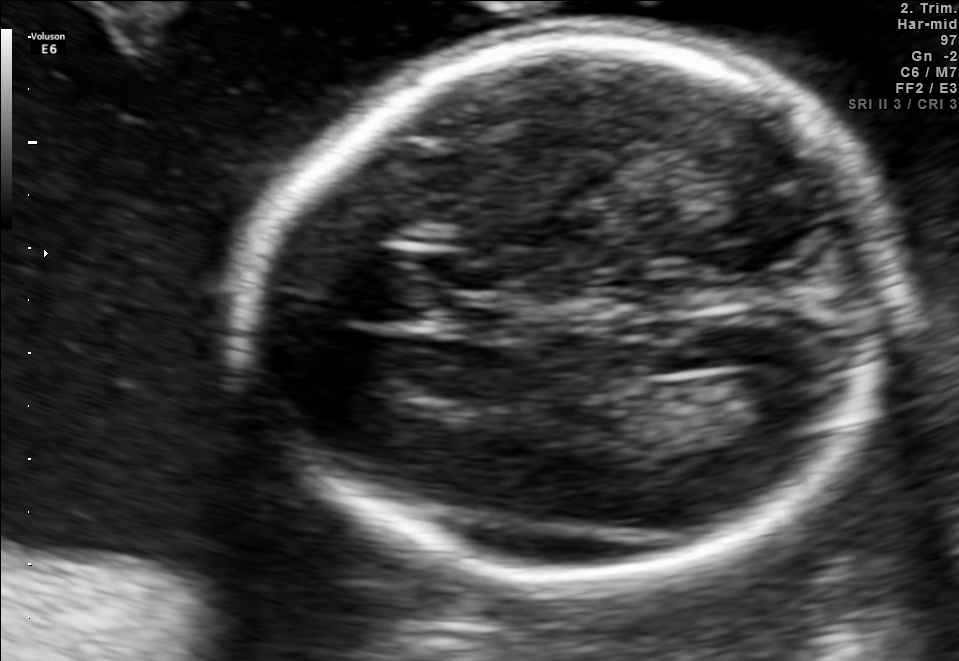
Fetal brain, trans-ventricular plane. Locate the fetal head.

Head: [220,21,921,594]